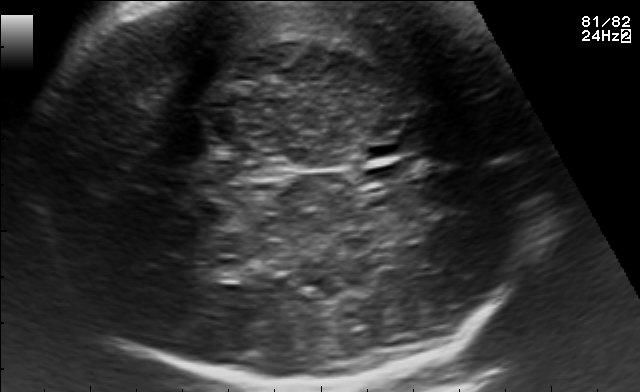
Fetal brain, trans-thalamic plane. Give [x1,y1,x2,y2] bounding boxes for each visible structure among: fetal head, CSP, LV.

Head: [26,3,546,388]